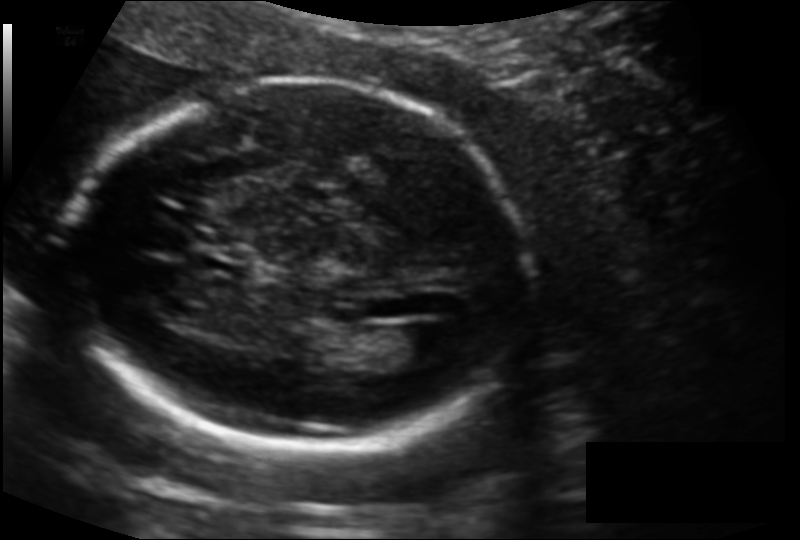
Fetal head ultrasound. Image width: 101.6 mm. Locate the fetal head.

Head: [67,79,530,448]